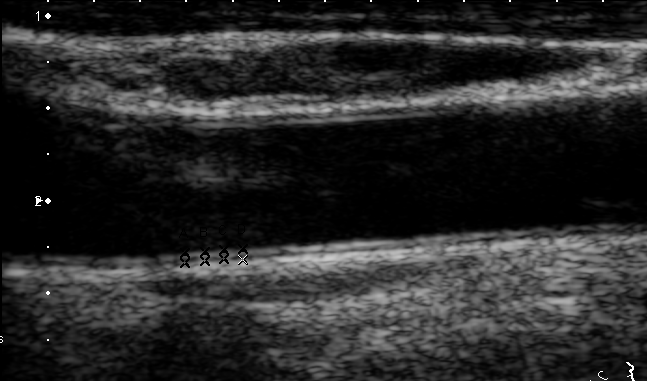
This is a 2D ultrasound frame. Does it show fetal abdomen, fetal brain, fetal femur, fetal thorax, maternal cervix, or other? If it's fetal brain and one of the three standard brain planes (trans-thalamic, trans-cerebellum, trans-ventricular), name which.

Other